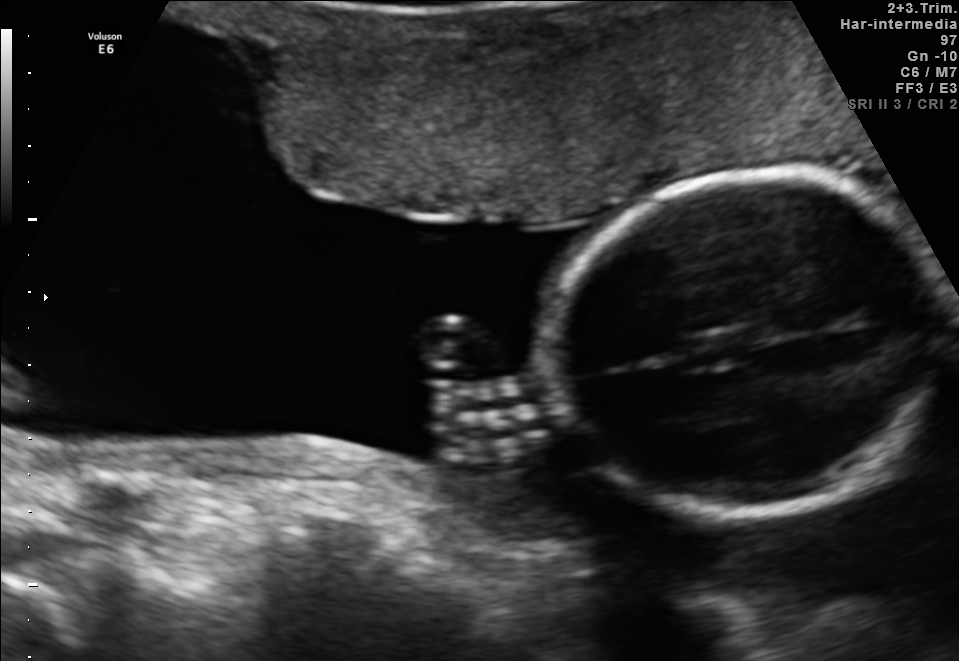
In this fetal brain, trans-thalamic plane, give bounding boxes for the head outline, cavum septum pellucidum (CSP), and lateral ventricle (LV), where visible.

Head: [548,178,951,515]